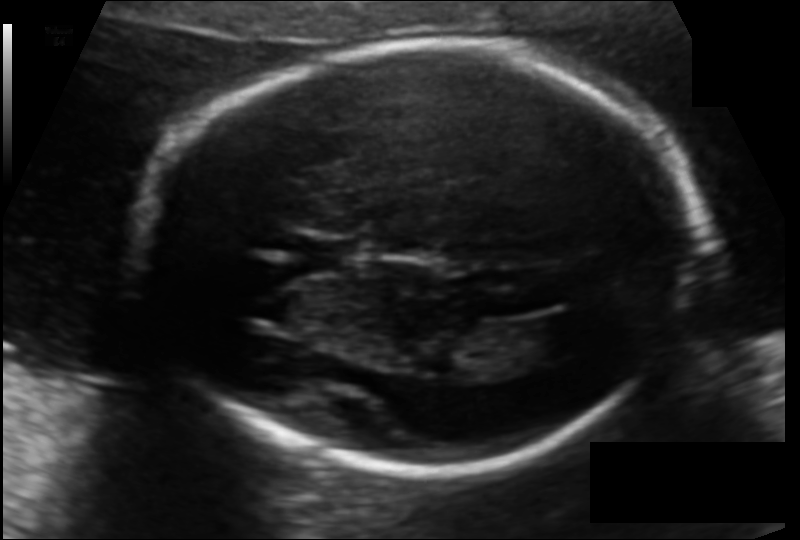
Estimate the fetal head circumference from this 2D ultrasound. Image width: 97.4 mm.

Head circumference: 193.1 mm.